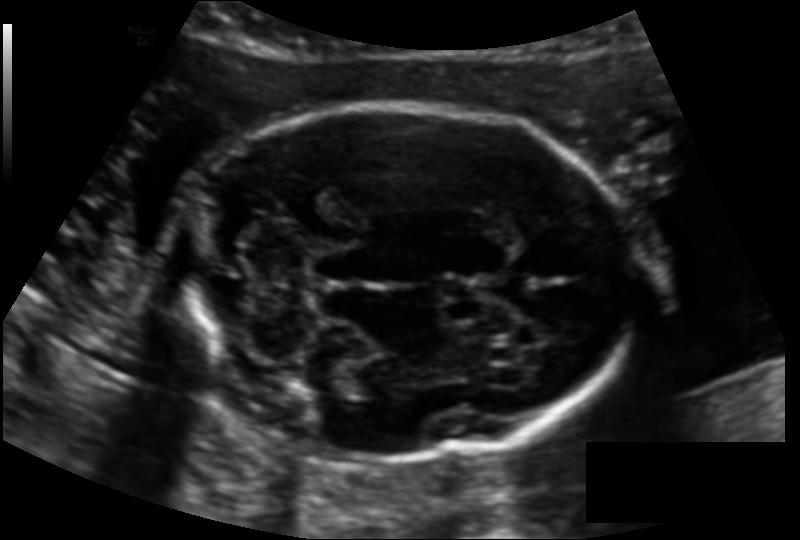
Fetal head ultrasound. Image width: 102.3 mm. Where is the fetal head?

Head bounding box: [176,105,637,457]